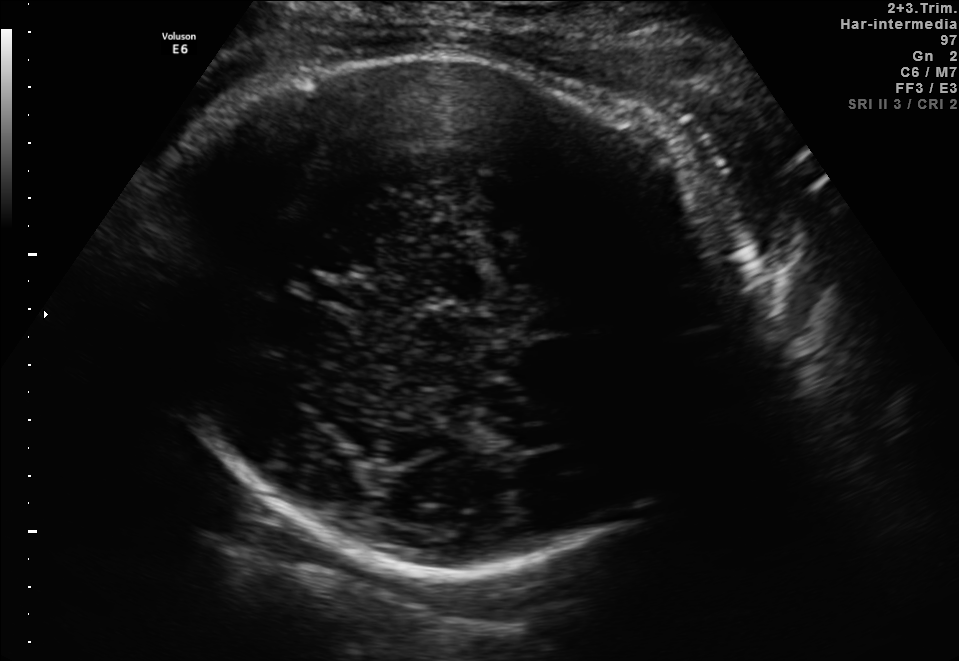
In this fetal brain, trans-thalamic plane, give bounding boxes for the head outline, cavum septum pellucidum (CSP), and lateral ventricle (LV), where visible.

Head: [145,59,734,570]